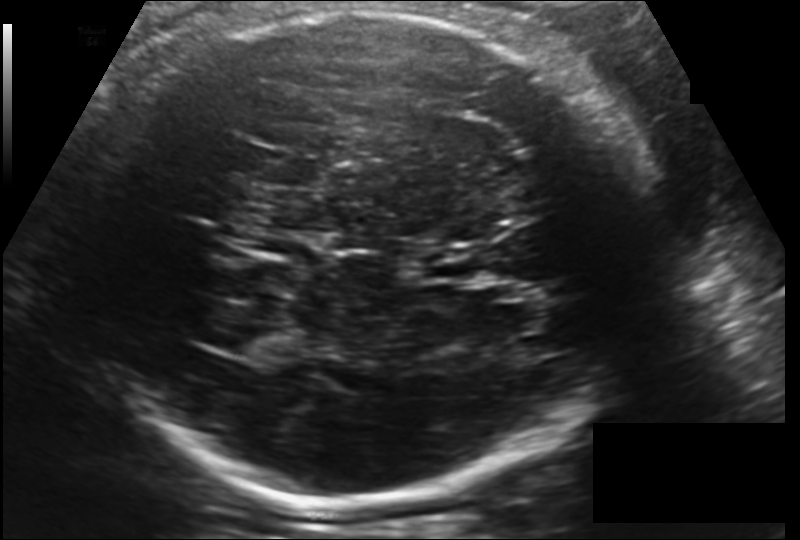
What is the fetal head circumference? Image width is 145.0 mm.

308.5 mm